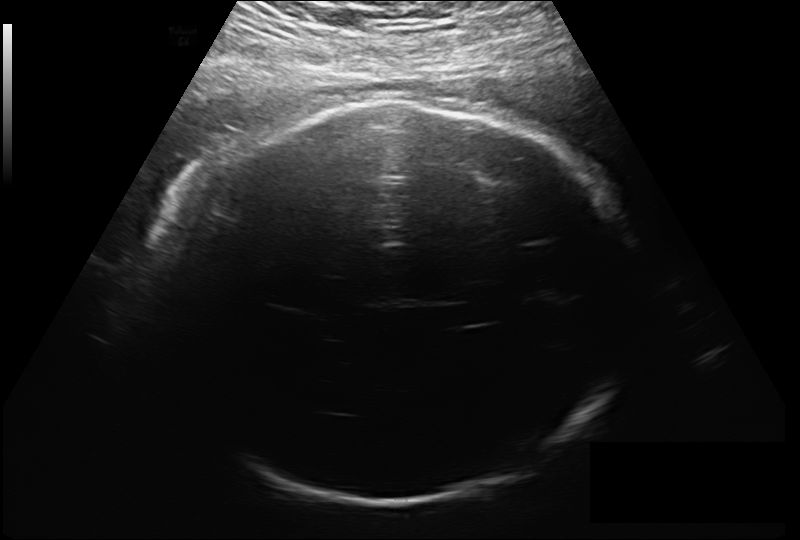
From this fetal ultrasound, estimate the head circumference (image width 170.5 mm).

Head circumference: 306.0 mm.